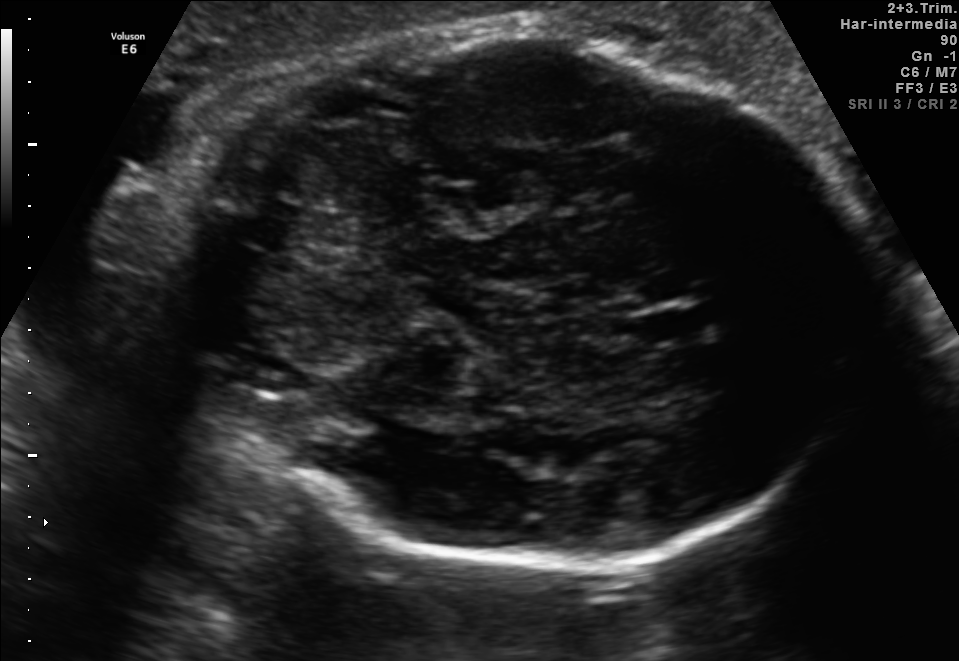
Fetal brain, trans-cerebellum plane. Locate the fetal head.

Head: [171,30,856,569]